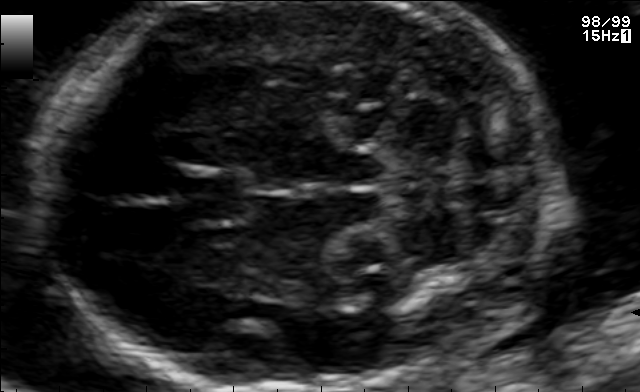
In this fetal brain, trans-cerebellum plane, give the bounding box of the cavum septum pellucidum.

[178,171,248,224]